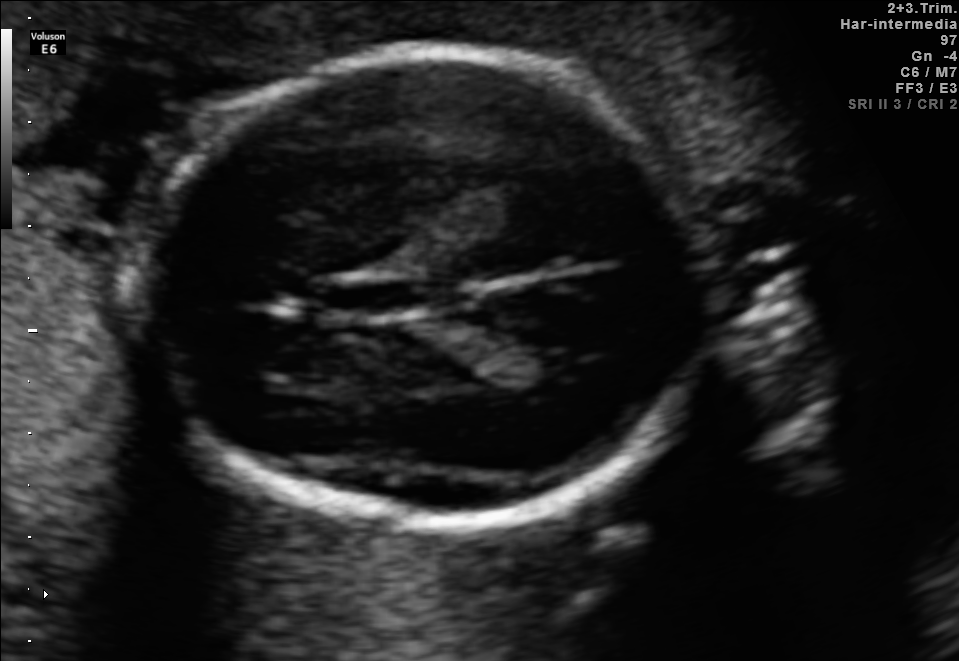
In this fetal brain, trans-thalamic plane, give bounding boxes for the head outline, cavum septum pellucidum (CSP), and lateral ventricle (LV), where visible.

Head: [127,53,708,514]